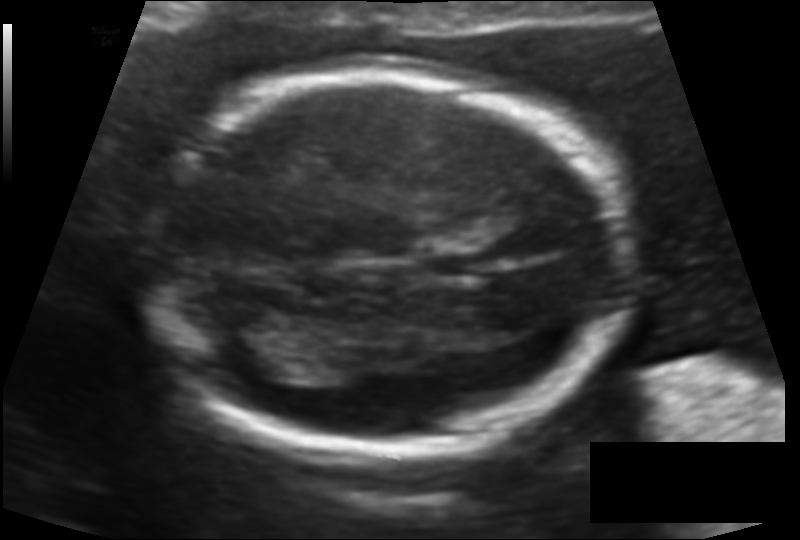
In this fetal head ultrasound, give bounding boxes for the head outline, cavum septum pellucidum (CSP), and lateral ventricle (LV), where visible. Image width: 92.6 mm.

Head: [139,69,622,449]
Lateral ventricle: [203,303,308,382]